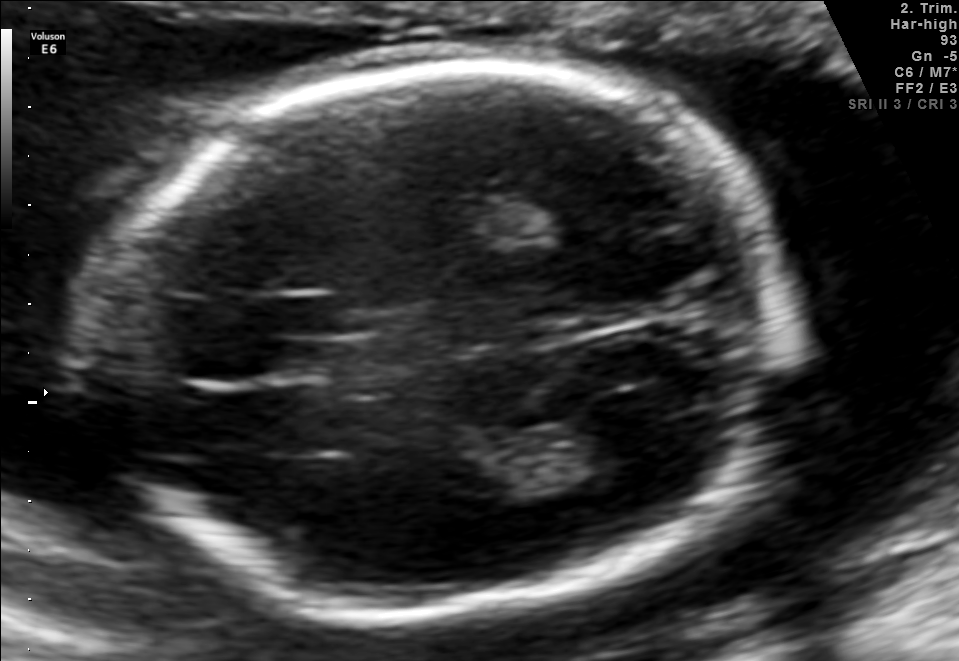
In this fetal brain, trans-thalamic plane, give the bounding box of the lateral ventricle.

[538,394,673,493]